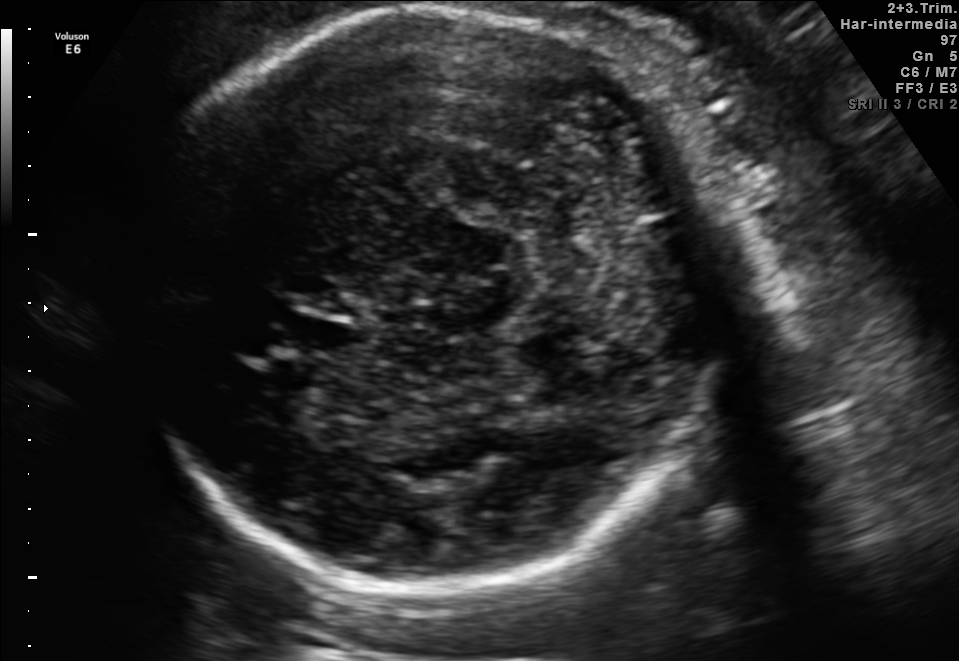
Fetal brain, trans-cerebellum plane. Give [x1,y1,x2,y2] bounding boxes for each visible structure among: fetal head, CSP, LV.

Head: [127,8,744,587]